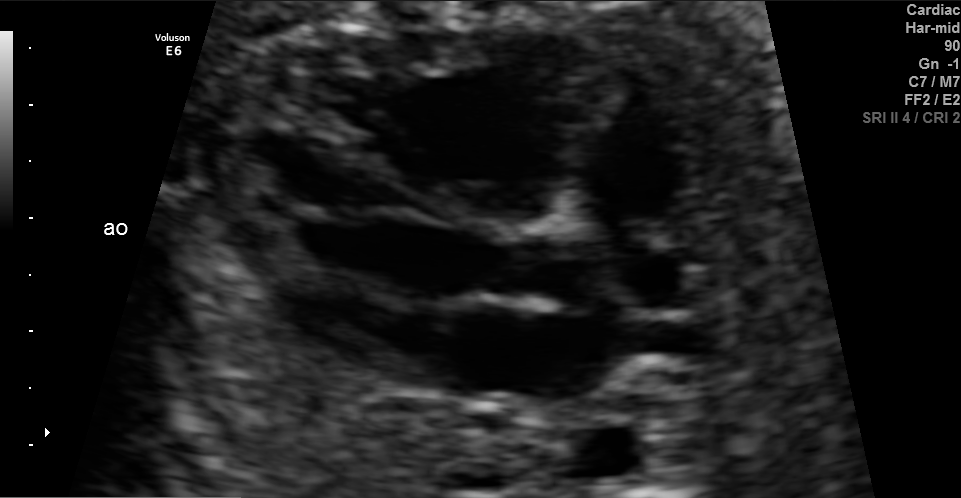
Which standard ultrasound plane is shown: fetal abdomen, fetal brain, fetal femur, fetal thorax, maternal cervix, or other? If it's fetal brain and one of the three standard brain planes (trans-thalamic, trans-cerebellum, trans-ventricular), name which.

Fetal thorax